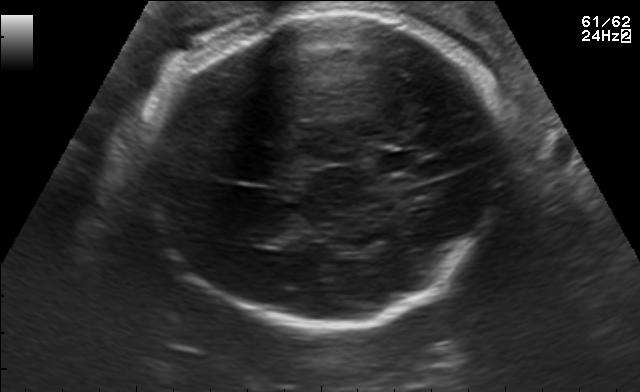
Fetal brain, trans-thalamic plane. Where is the cavum septum pellucidum?

CSP bounding box: [375,148,421,174]